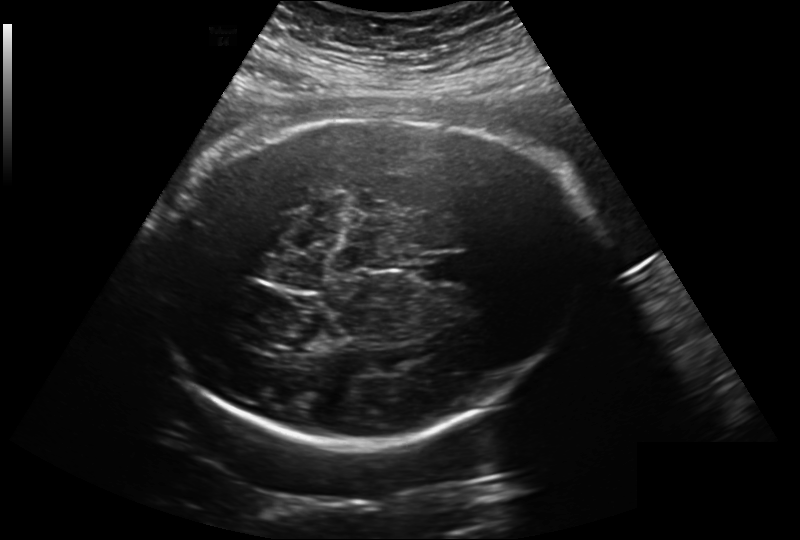
Fetal head ultrasound. Image width: 208.0 mm. Locate the cavum septum pellucidum.

CSP: [418,253,470,285]